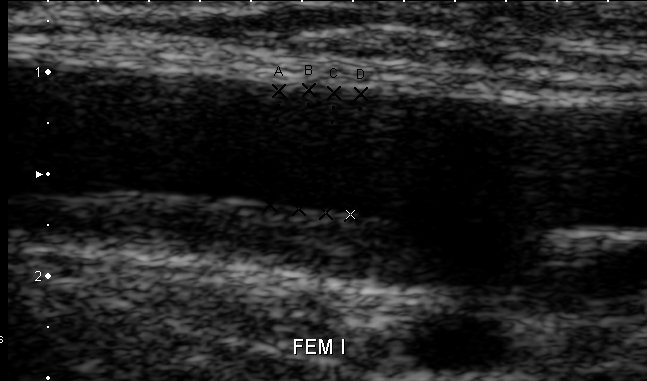
This is a 2D ultrasound frame. Does it show fetal abdomen, fetal brain, fetal femur, fetal thorax, maternal cervix, or other? If it's fetal brain and one of the three standard brain planes (trans-thalamic, trans-cerebellum, trans-ventricular), name which.

Other